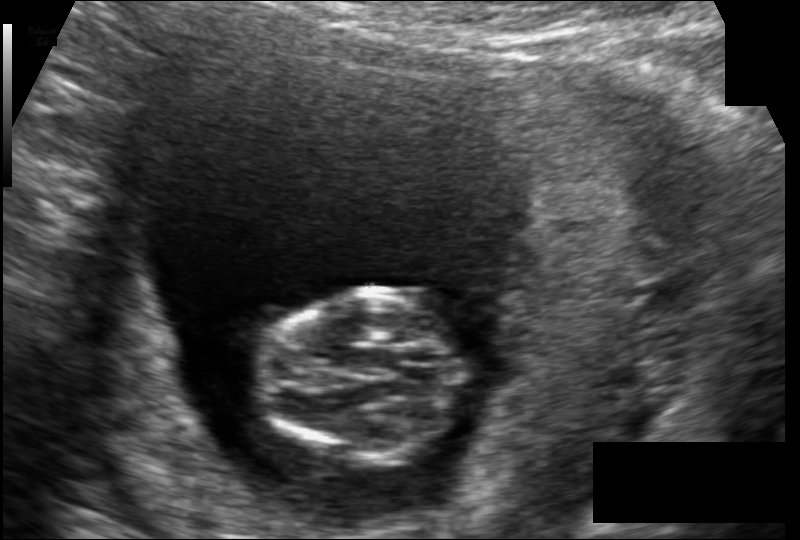
Fetal head ultrasound. Image width: 93.8 mm. Where is the fetal head?

Head bounding box: [261,289,464,465]